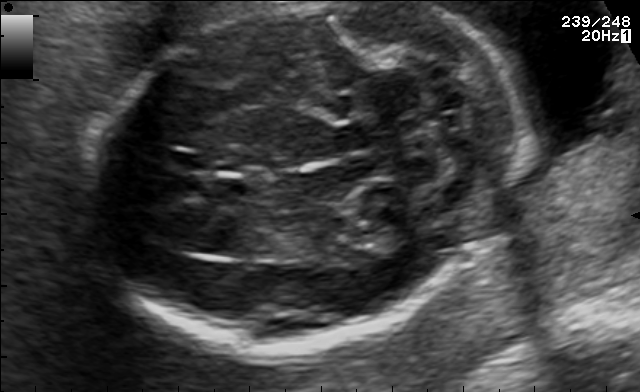
Fetal brain, trans-cerebellum plane. Locate the fetal head and, if visible, the cavum septum pellucidum (CSP) and lateral ventricle (LV). Give bounding boxes as [x1,y1,x2,y2].

Head: [88,2,505,352]